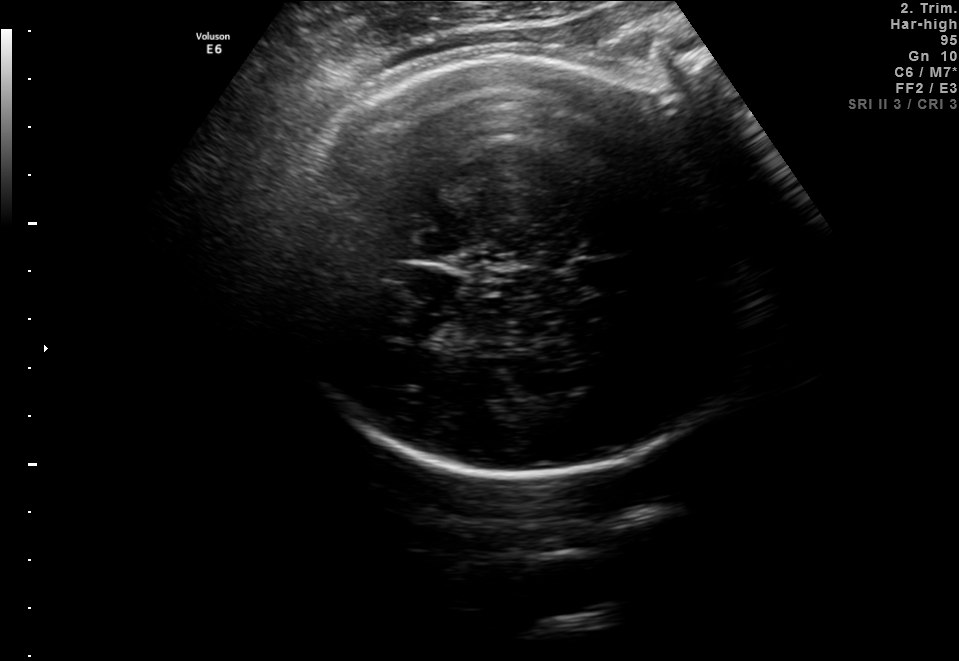
Fetal brain, trans-thalamic plane. Locate the fetal head.

Head: [277,56,758,473]